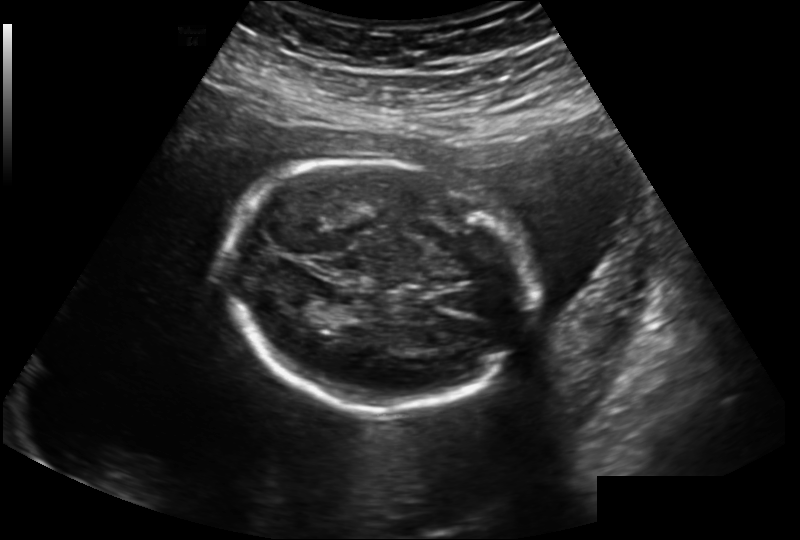
Fetal head ultrasound. Image width: 161.6 mm. Locate the fetal head and, if visible, the cavum septum pellucidum (CSP) and lateral ventricle (LV). Give bounding boxes as [x1,y1,x2,y2].

Head: [223,160,531,409]